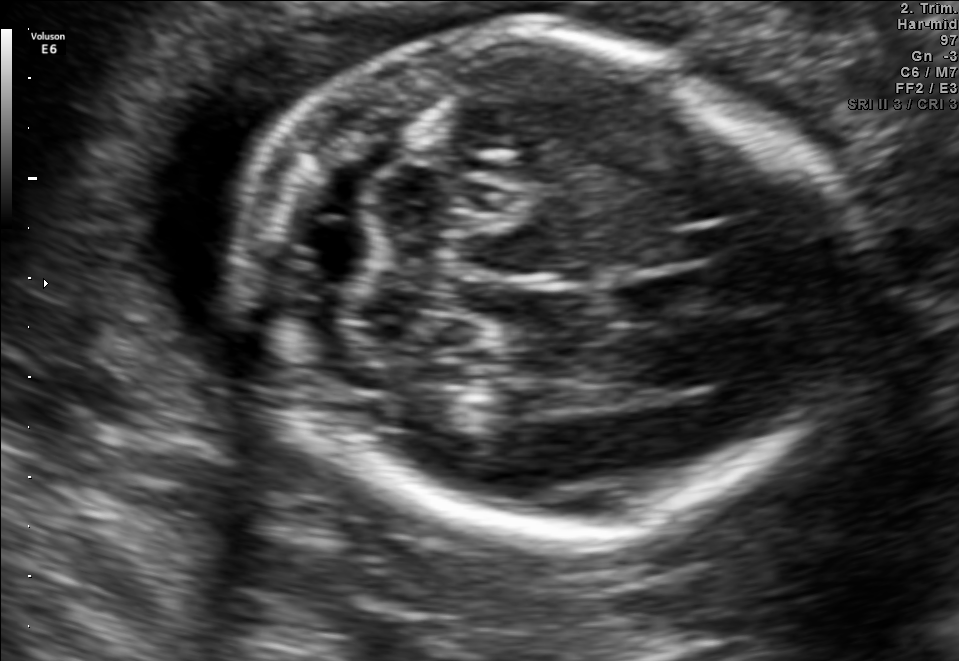
In this fetal brain, trans-cerebellum plane, give bounding boxes for the head outline, cavum septum pellucidum (CSP), and lateral ventricle (LV), where visible.

Head: [241,31,834,536]
CSP: [614,263,718,329]